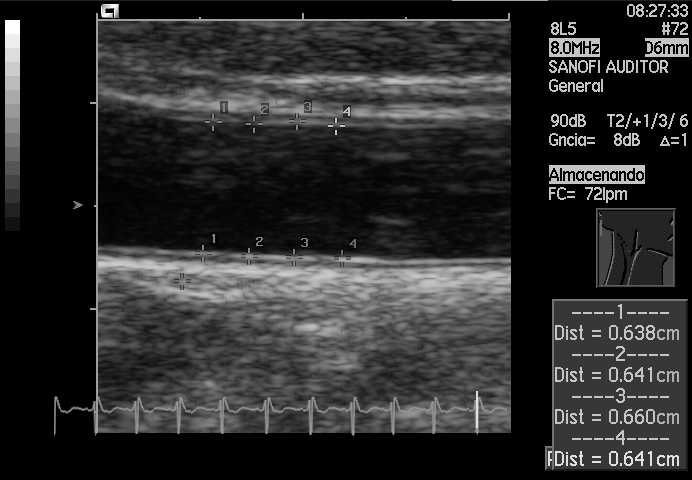
Which standard ultrasound plane is shown: fetal abdomen, fetal brain, fetal femur, fetal thorax, maternal cervix, or other? If it's fetal brain and one of the three standard brain planes (trans-thalamic, trans-cerebellum, trans-ventricular), name which.

Other